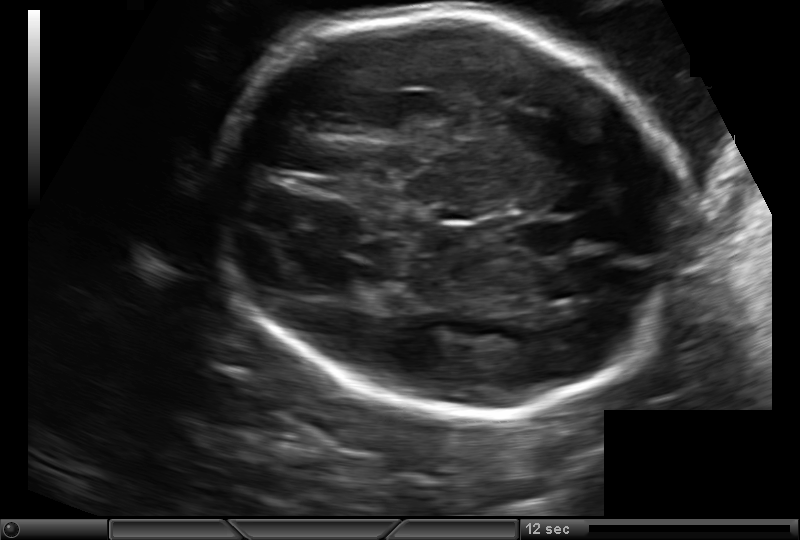
Measure the fetal head circumference shown in this ultrasound image. Image width: 137.2 mm.

Head circumference: 242.0 mm.